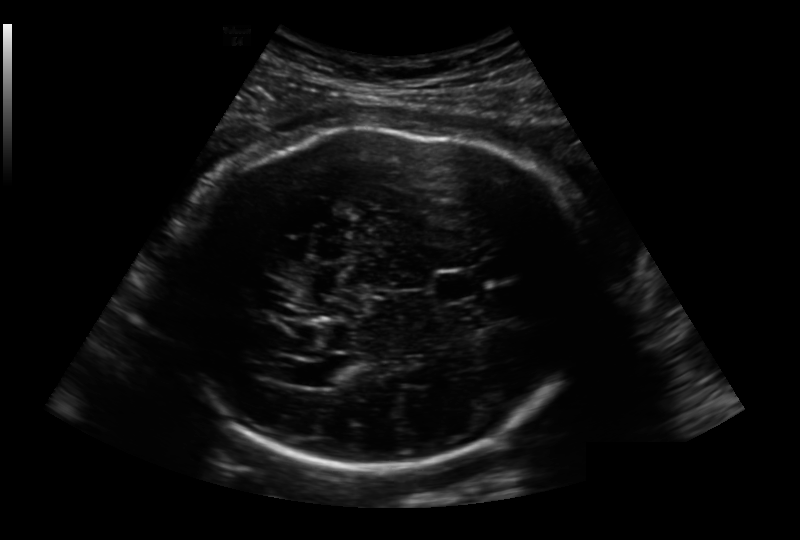
Estimate the fetal head circumference from this 2D ultrasound.

Head circumference: 292.1 mm (image width 188.6 mm).